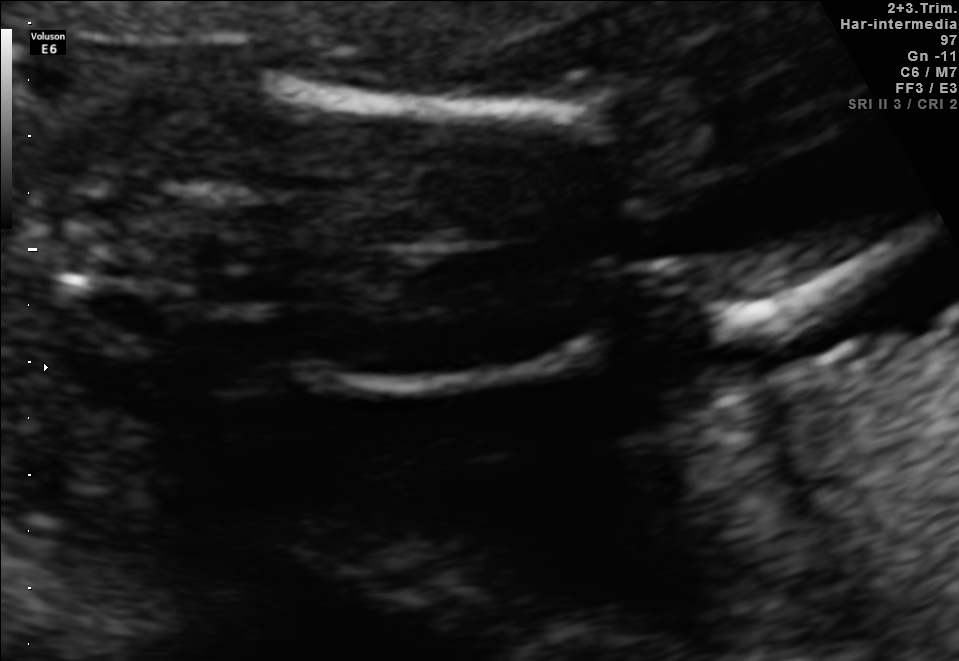
Identify the standard plane in this ultrasound image: fetal abdomen, fetal brain, fetal femur, fetal thorax, maternal cervix, or other. If it's fetal brain and one of the three standard brain planes (trans-thalamic, trans-cerebellum, trans-ventricular), name which.

Fetal femur